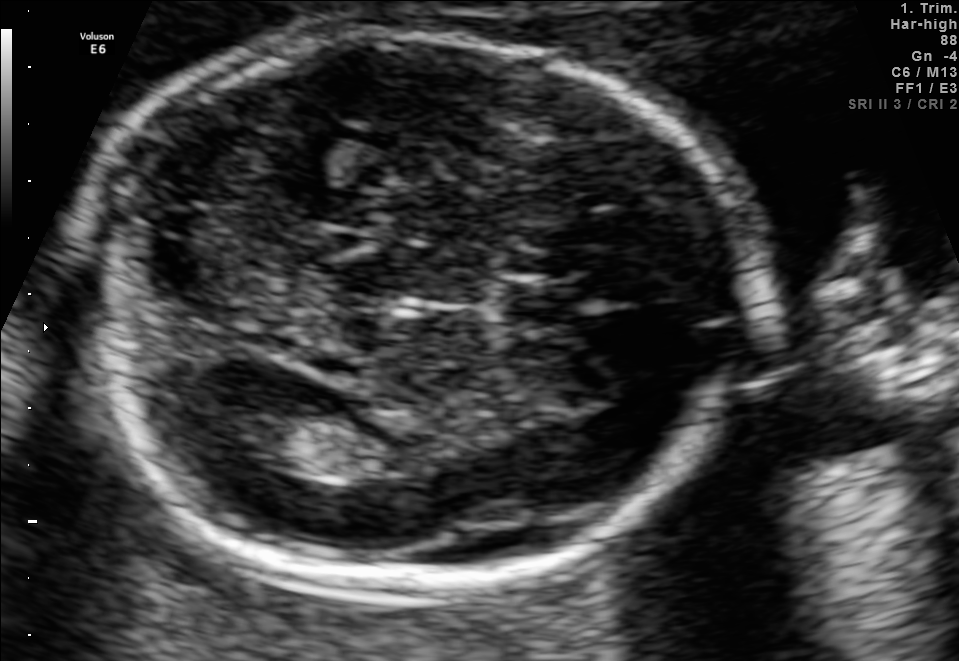
Fetal brain, trans-ventricular plane. Where is the fetal head?

Head bounding box: [63,25,766,604]